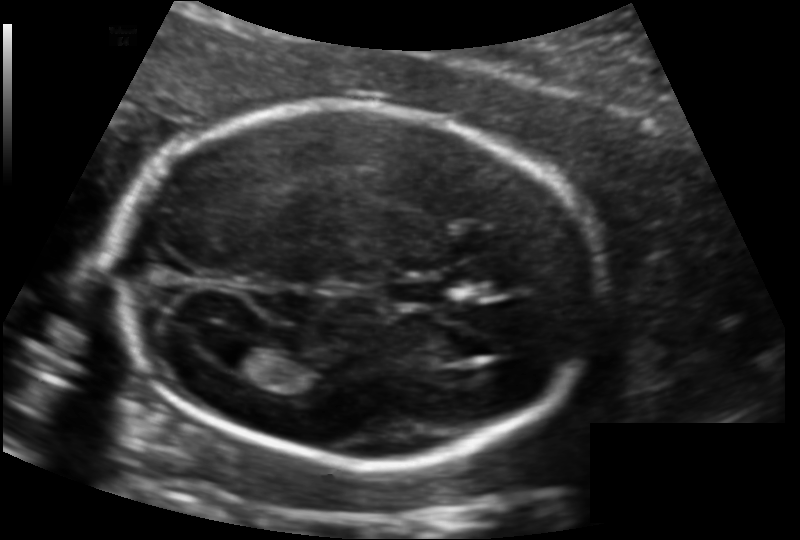
Measure the fetal head circumference shown in this ultrasound image. Image width: 107.1 mm.

Head circumference: 183.8 mm.